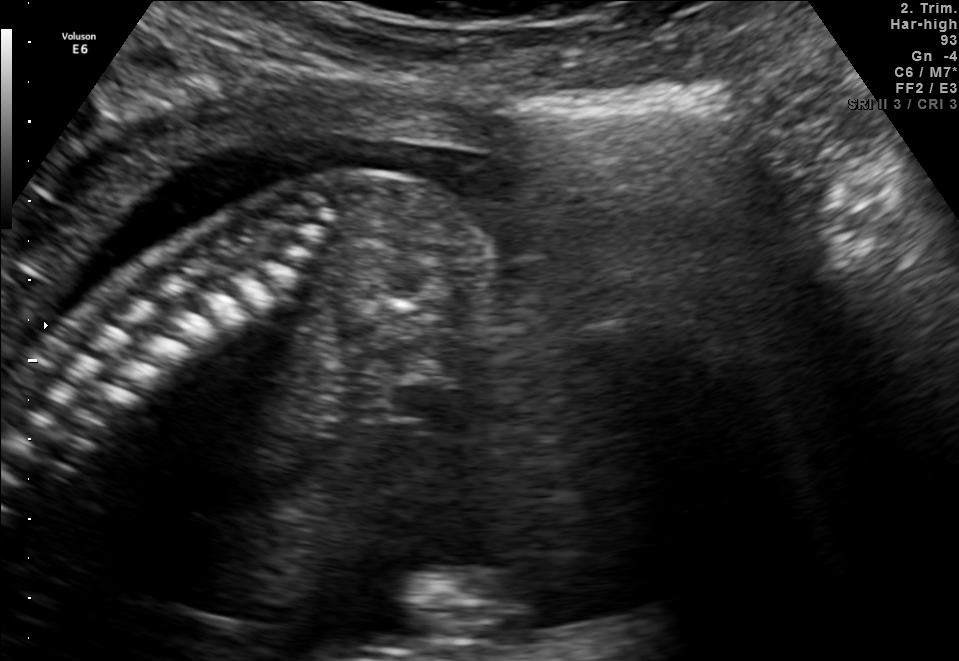
Identify the standard plane in this ultrasound image: fetal abdomen, fetal brain, fetal femur, fetal thorax, maternal cervix, or other. If it's fetal brain and one of the three standard brain planes (trans-thalamic, trans-cerebellum, trans-ventricular), name which.

Other